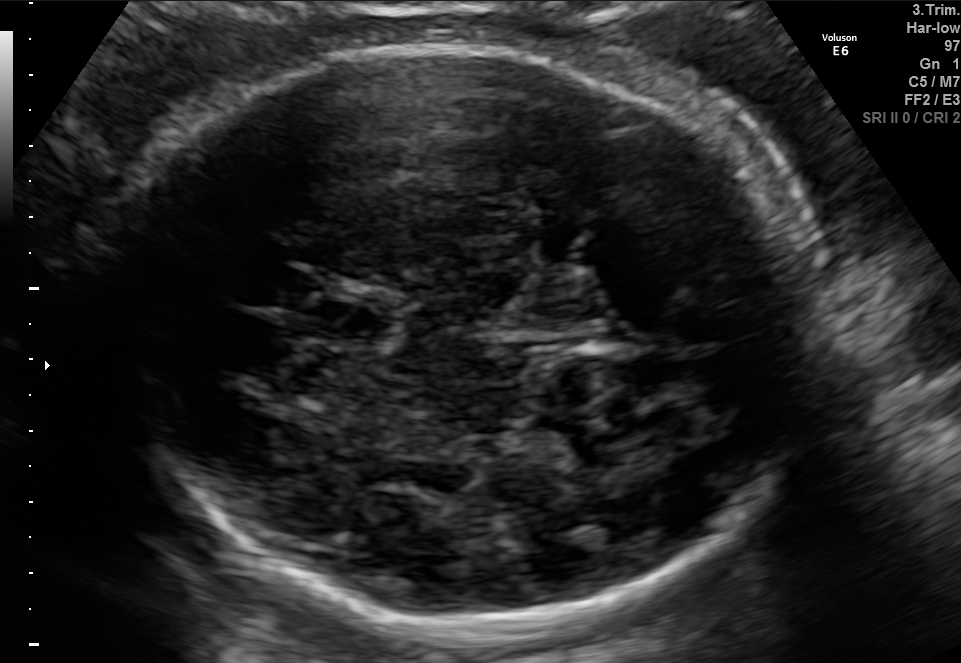
In this fetal brain, trans-thalamic plane, give bounding boxes for the head outline, cavum septum pellucidum (CSP), and lateral ventricle (LV), where visible.

Head: [124,43,803,634]
CSP: [323,300,390,347]